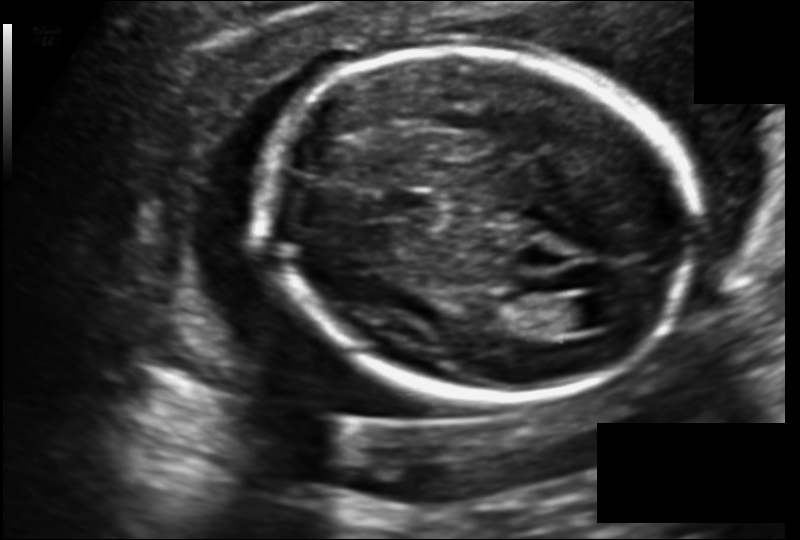
Fetal head ultrasound. Image width: 111.6 mm. Where is the cavum septum pellucidum?

CSP bounding box: [386,191,439,220]